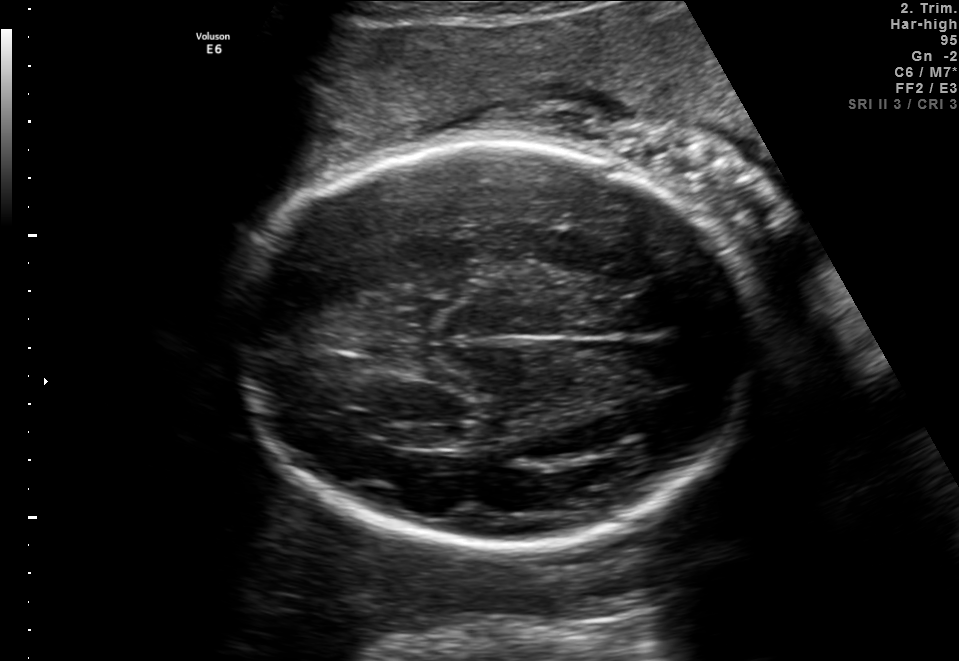
In this fetal brain, trans-thalamic plane, give the bounding box of the fetal head.

[225,144,764,547]